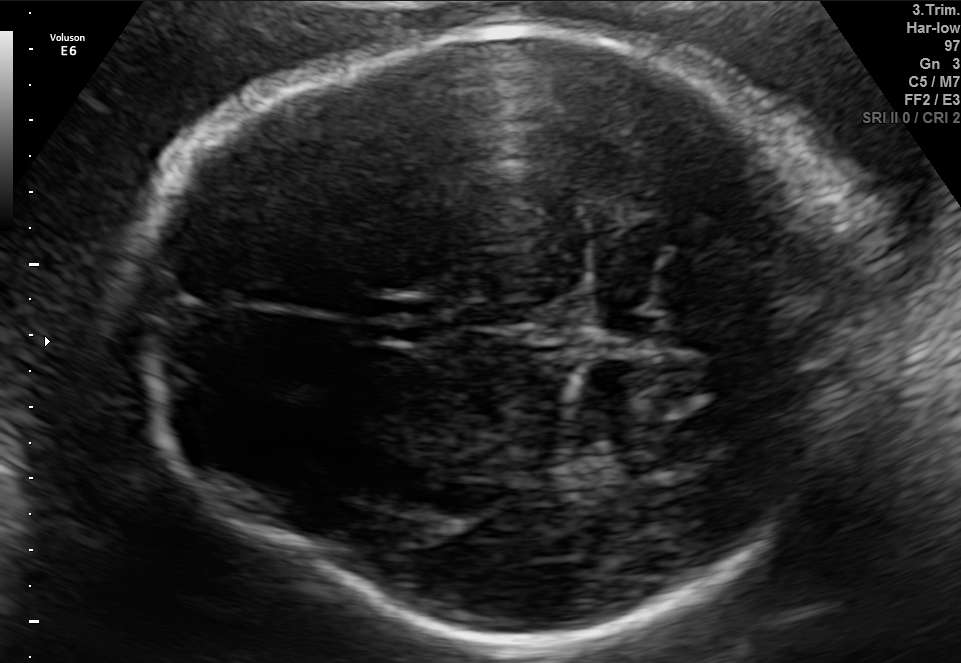
Which standard ultrasound plane is shown: fetal abdomen, fetal brain, fetal femur, fetal thorax, maternal cervix, or other? If it's fetal brain and one of the three standard brain planes (trans-thalamic, trans-cerebellum, trans-ventricular), name which.

Fetal brain (trans-thalamic plane)